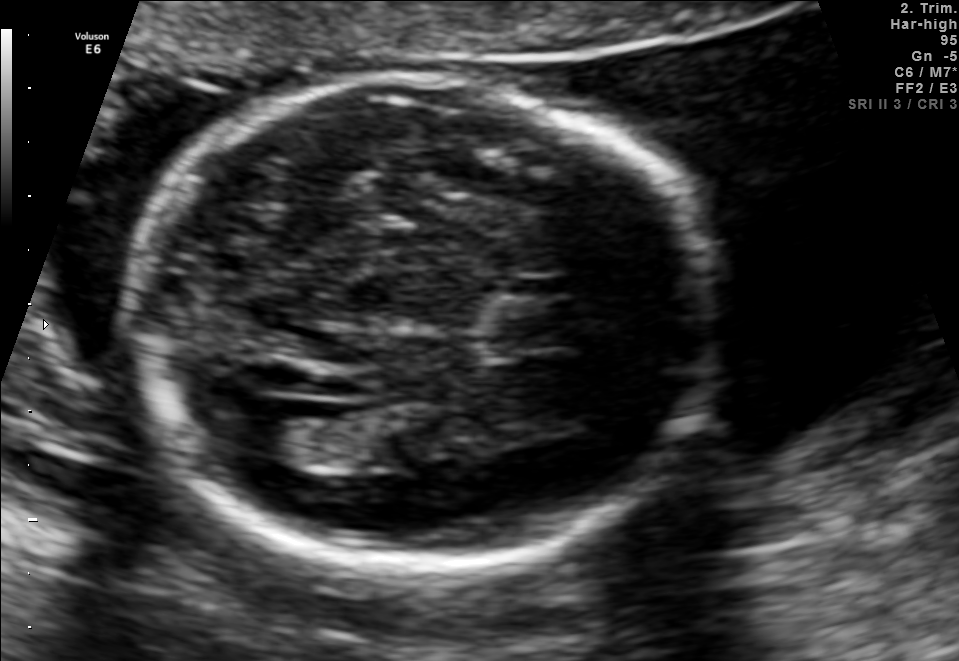
This is a 2D ultrasound frame. Does it show fetal abdomen, fetal brain, fetal femur, fetal thorax, maternal cervix, or other? If it's fetal brain and one of the three standard brain planes (trans-thalamic, trans-cerebellum, trans-ventricular), name which.

Fetal brain (trans-ventricular plane)